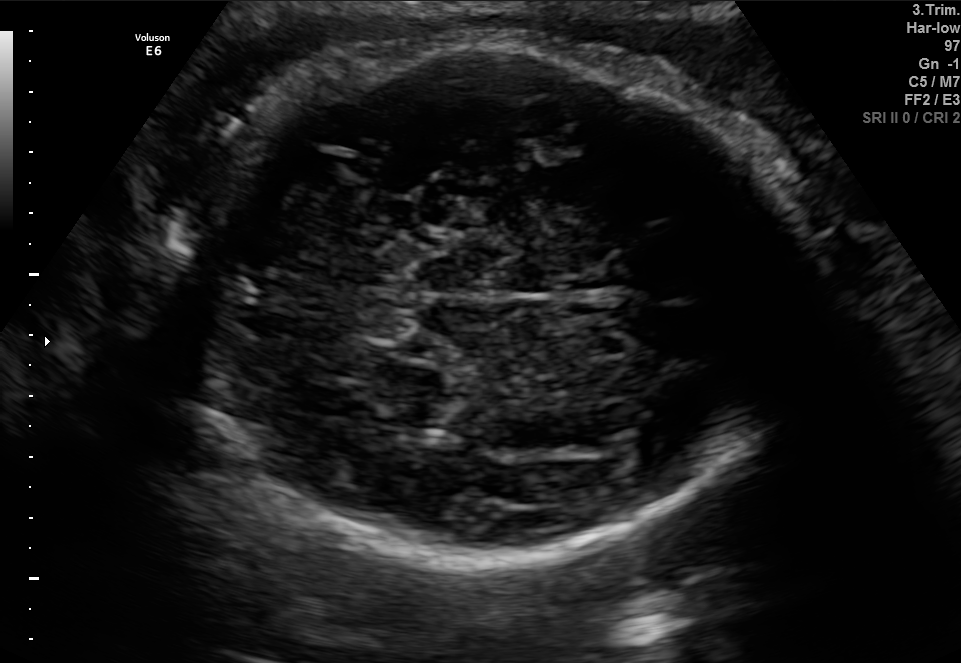
In this fetal brain, trans-cerebellum plane, give bounding boxes for the head outline, cavum septum pellucidum (CSP), and lateral ventricle (LV), where visible.

Head: [161,40,790,561]